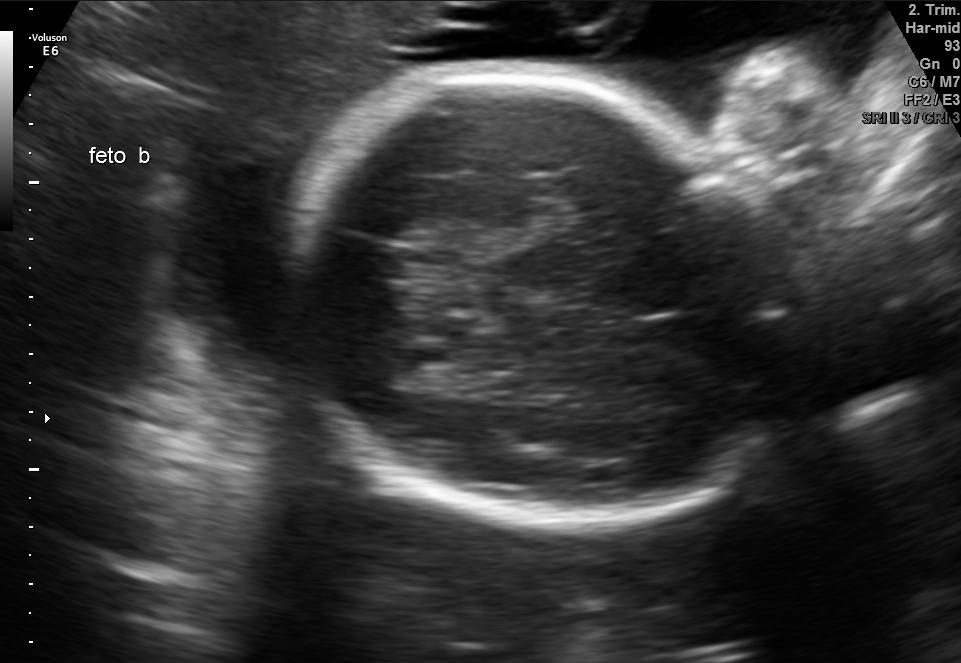
Fetal brain, trans-thalamic plane. Locate the fetal head and, if visible, the cavum septum pellucidum (CSP) and lateral ventricle (LV). Give bounding boxes as [x1,y1,x2,y2].

Head: [284,70,796,527]